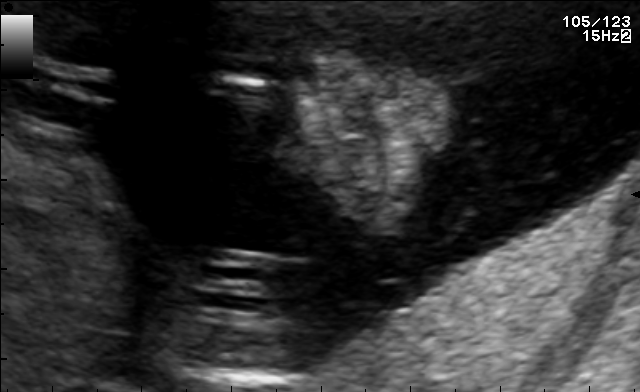
This is a 2D ultrasound frame. Does it show fetal abdomen, fetal brain, fetal femur, fetal thorax, maternal cervix, or other? If it's fetal brain and one of the three standard brain planes (trans-thalamic, trans-cerebellum, trans-ventricular), name which.

Other